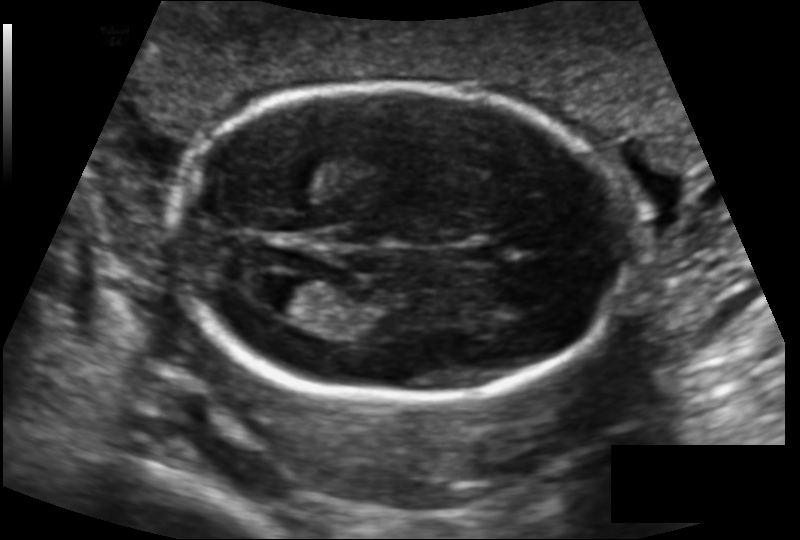
Fetal head ultrasound. Image width: 104.8 mm. Where is the lateral ventricle?

Lateral ventricle bounding box: [248,269,327,321]